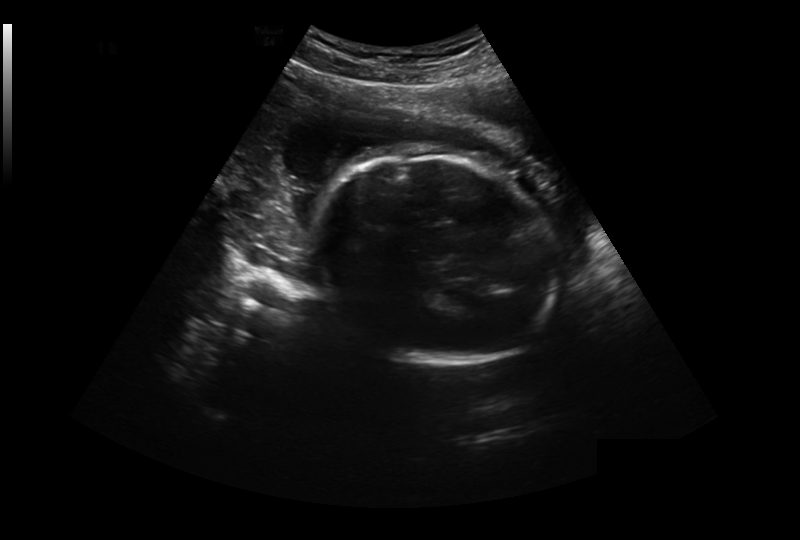
Fetal head ultrasound. Image width: 261.2 mm. Give [x1,y1,x2,y2] bounding boxes for each visible structure among: fetal head, CSP, LV.

Head: [306,155,559,364]